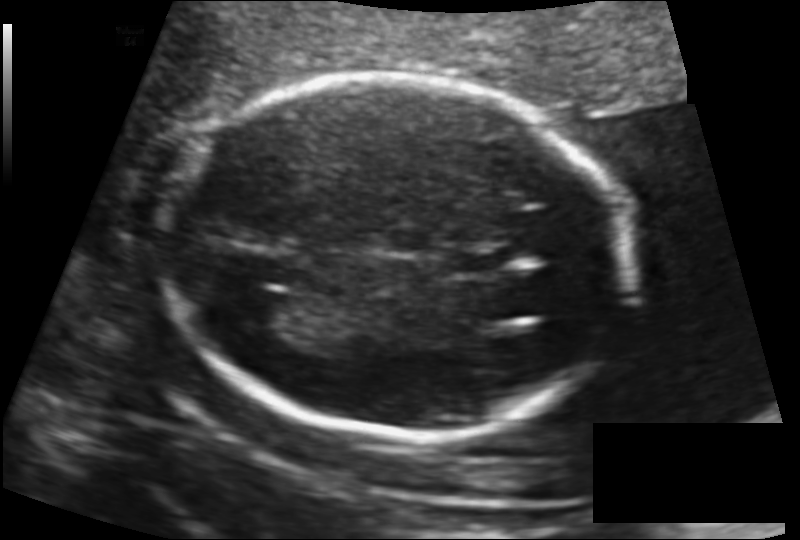
Fetal head ultrasound. Image width: 104.1 mm. Where is the fetal head?

Head bounding box: [163,74,632,435]